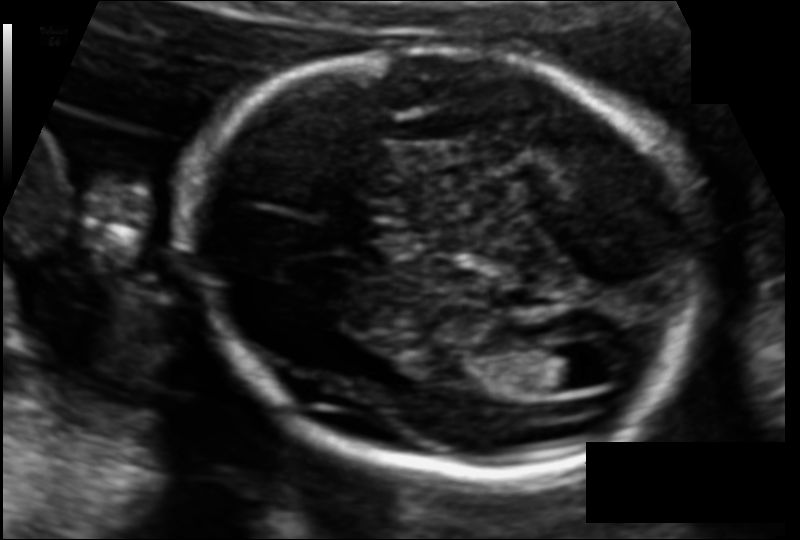
Estimate the fetal head circumference from this 2D ultrasound.

Head circumference: 168.0 mm (image width 87.7 mm).